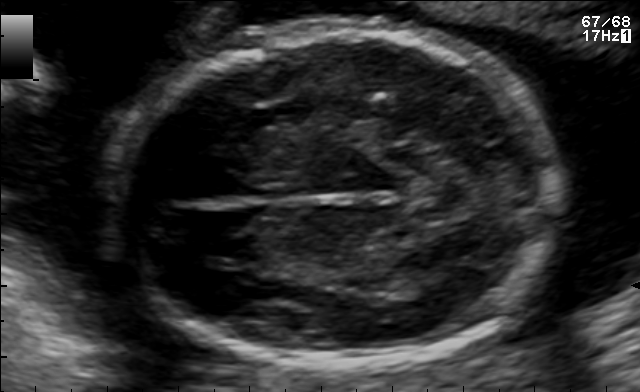
Fetal brain, trans-thalamic plane. Give [x1,y1,x2,y2] bounding boxes for each visible structure among: fetal head, CSP, LV.

Head: [107,32,556,362]